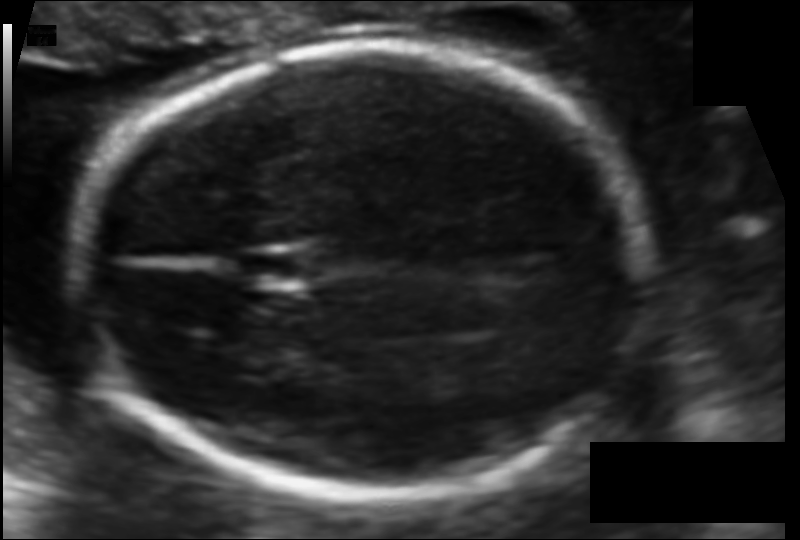
Fetal head ultrasound. Image width: 84.8 mm. Where is the fetal head?

Head bounding box: [81,47,644,500]